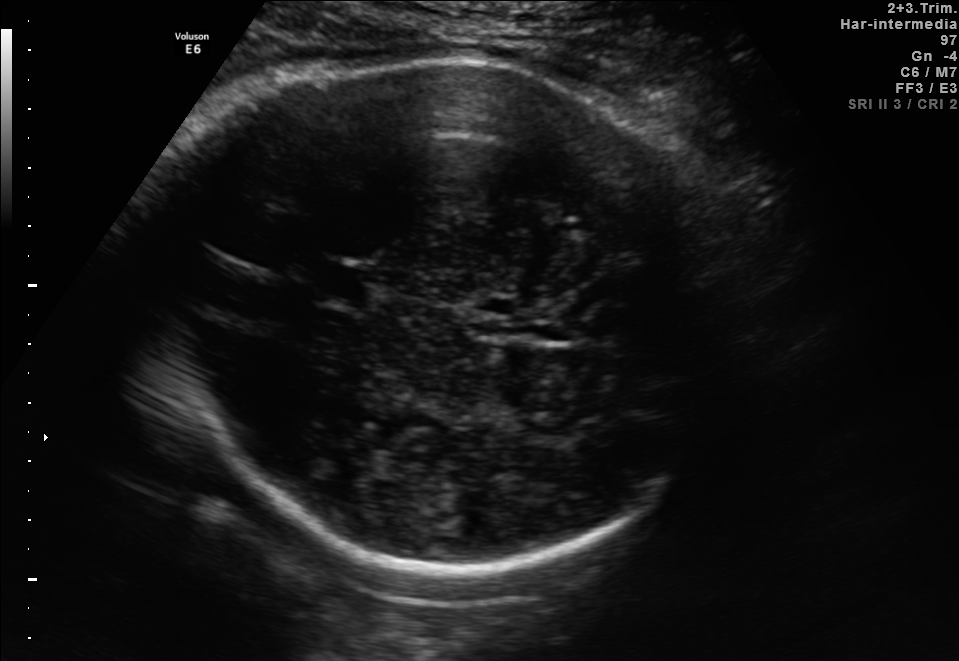
Fetal brain, trans-thalamic plane. Give [x1,y1,x2,y2] bounding boxes for each visible structure among: fetal head, CSP, LV.

Head: [126,56,733,573]
CSP: [304,256,375,306]